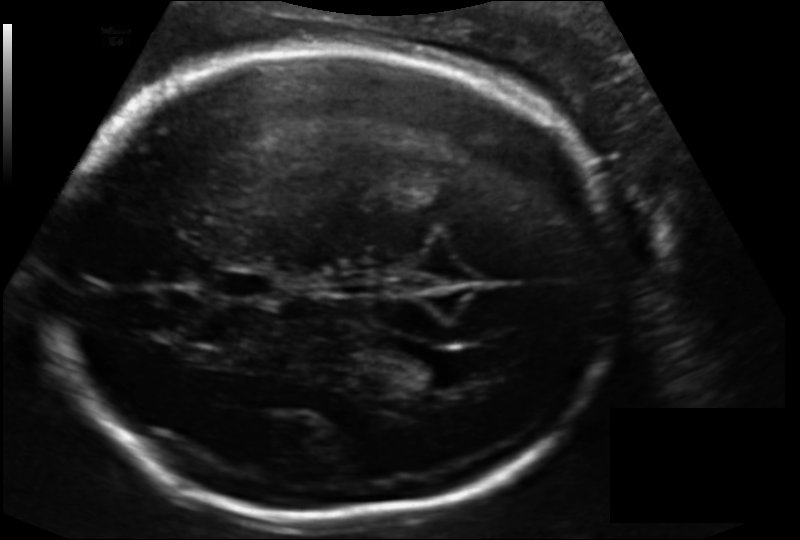
Fetal head ultrasound. Image width: 124.7 mm. Locate the lateral ventricle.

Lateral ventricle: [398,348,474,394]